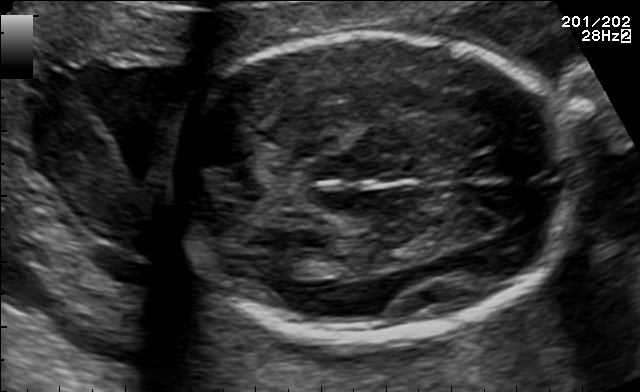
Fetal brain, trans-thalamic plane. Locate the lateral ventricle.

Lateral ventricle: [271,249,325,278]